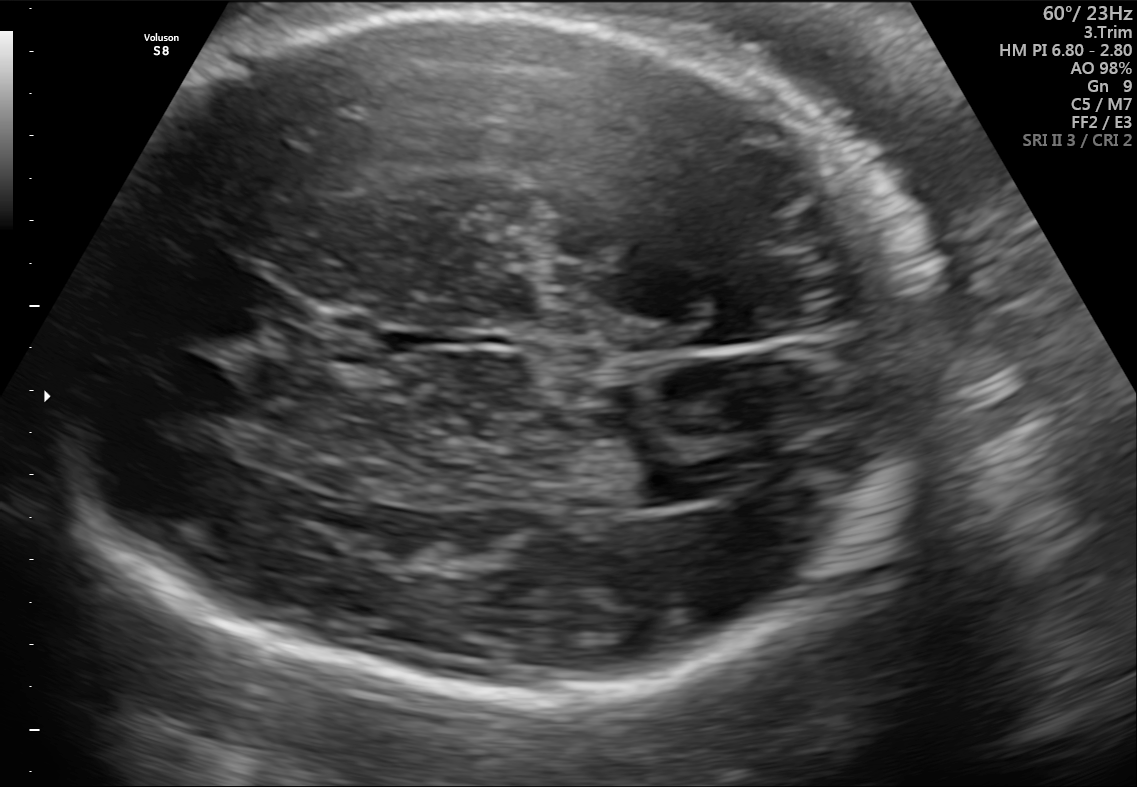
Identify the standard plane in this ultrasound image: fetal abdomen, fetal brain, fetal femur, fetal thorax, maternal cervix, or other. If it's fetal brain and one of the three standard brain planes (trans-thalamic, trans-cerebellum, trans-ventricular), name which.

Fetal brain (trans-ventricular plane)